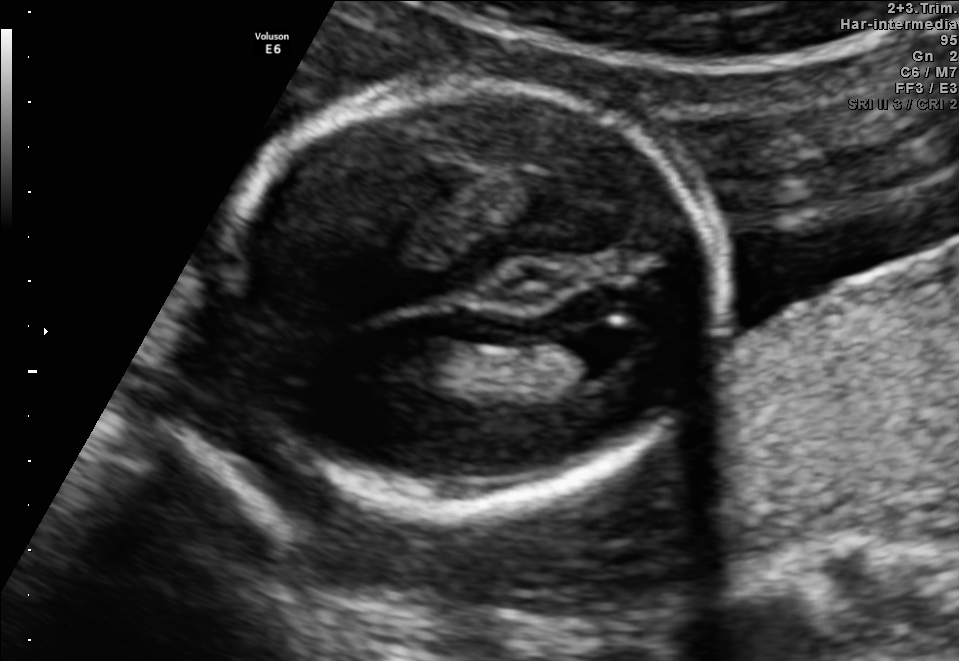
In this fetal brain, trans-ventricular plane, give the bounding box of the fetal head.

[208,72,735,521]